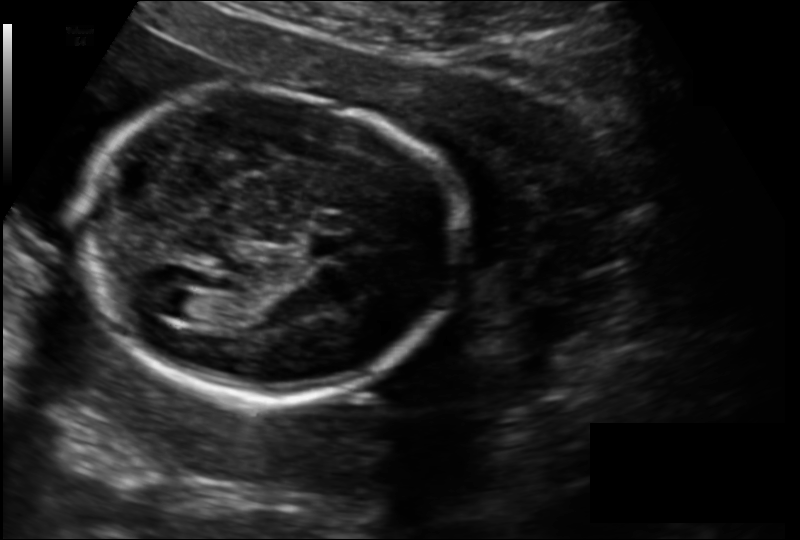
In this fetal head ultrasound, give bounding boxes for the head outline, cavum septum pellucidum (CSP), and lateral ventricle (LV), where visible. Image width: 119.1 mm.

Head: [73,90,456,399]
CSP: [306,233,345,260]
Lateral ventricle: [158,287,202,322]